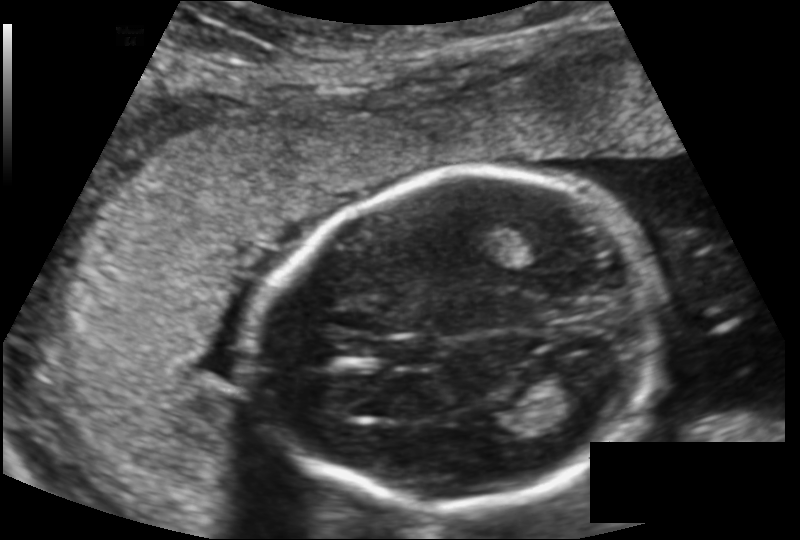
What is the fetal head circumference? Image width is 119.2 mm.

182.4 mm